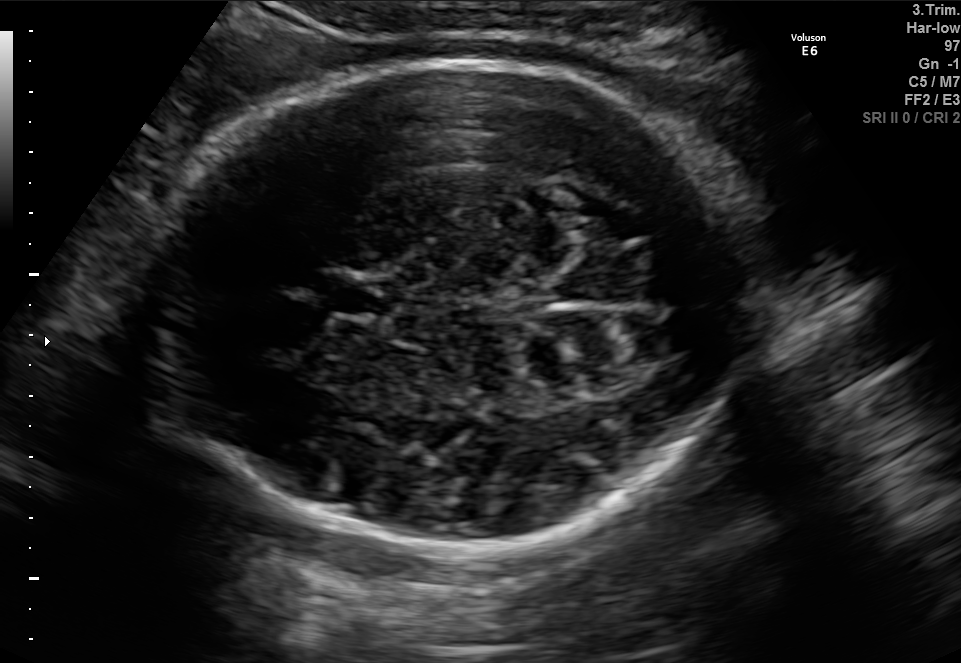
In this fetal brain, trans-thalamic plane, give the bounding box of the fetal head.

[140,56,769,551]